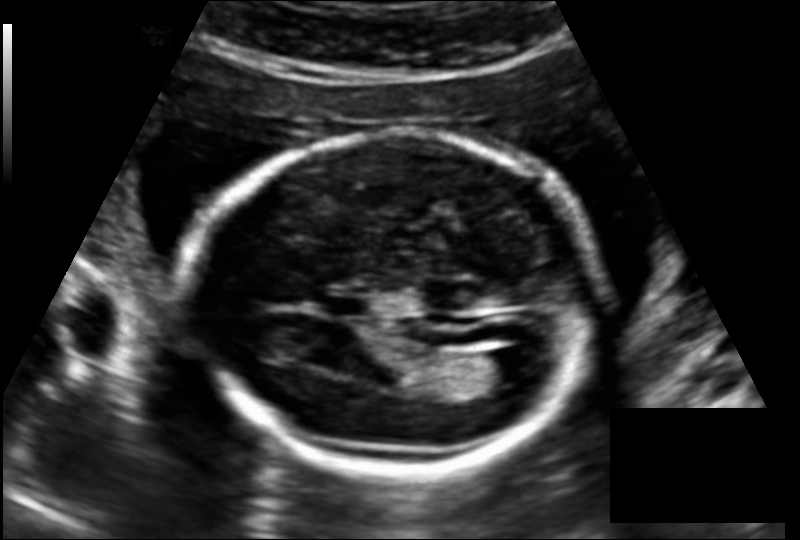
What is the fetal head circumference? Image width is 115.9 mm.

181.1 mm